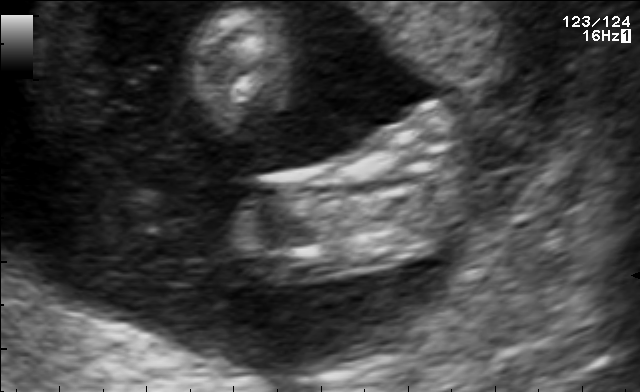
This is a 2D ultrasound frame. Does it show fetal abdomen, fetal brain, fetal femur, fetal thorax, maternal cervix, or other? If it's fetal brain and one of the three standard brain planes (trans-thalamic, trans-cerebellum, trans-ventricular), name which.

Other